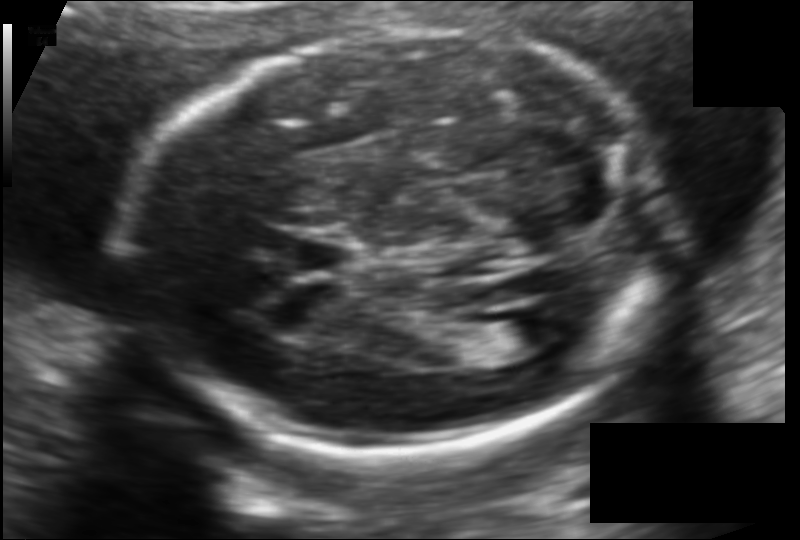
What is the fetal head circumference? Image width is 94.7 mm.

185.4 mm